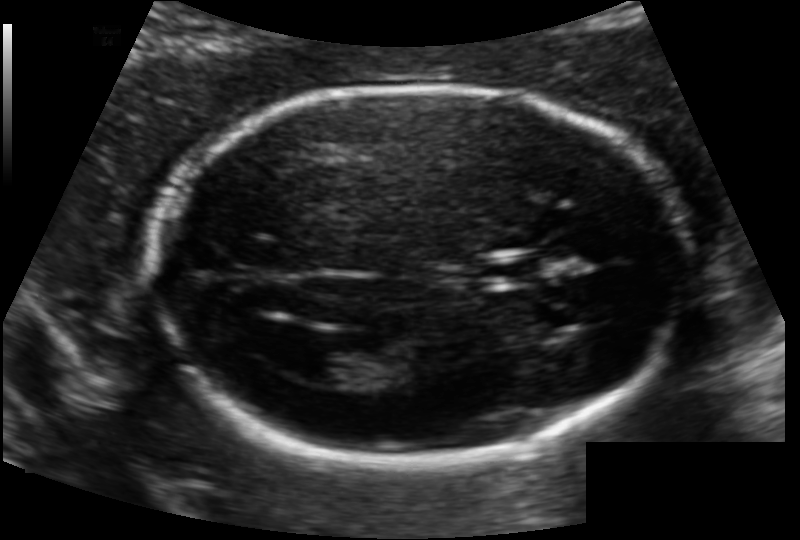
Fetal head ultrasound. Image width: 94.1 mm. Locate the fetal head.

Head: [150,86,688,457]